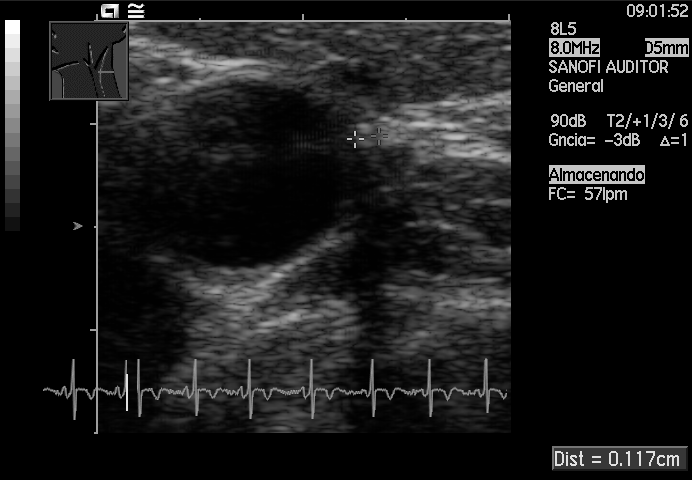
Which standard ultrasound plane is shown: fetal abdomen, fetal brain, fetal femur, fetal thorax, maternal cervix, or other? If it's fetal brain and one of the three standard brain planes (trans-thalamic, trans-cerebellum, trans-ventricular), name which.

Other